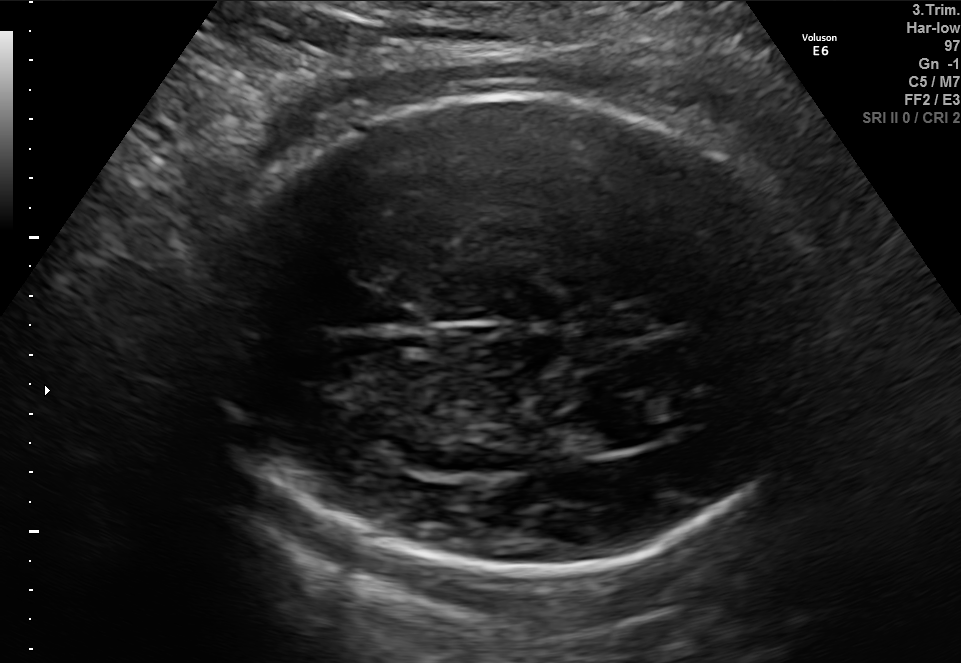
Fetal brain, trans-thalamic plane. Where is the fetal head?

Head bounding box: [203,95,832,576]